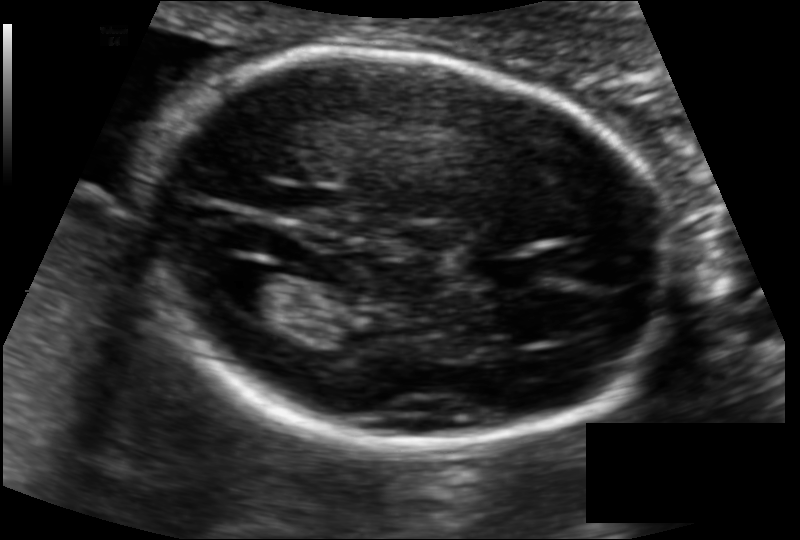
Fetal head ultrasound. Image width: 88.0 mm. Where is the lateral ventricle?

Lateral ventricle bounding box: [219,263,301,326]